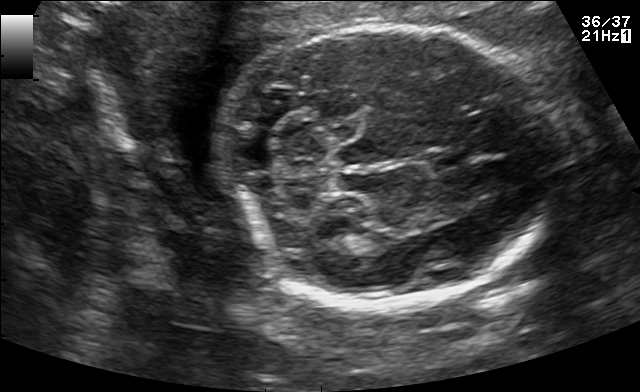
In this fetal brain, trans-cerebellum plane, give the bounding box of the cavum septum pellucidum.

[422,138,479,175]